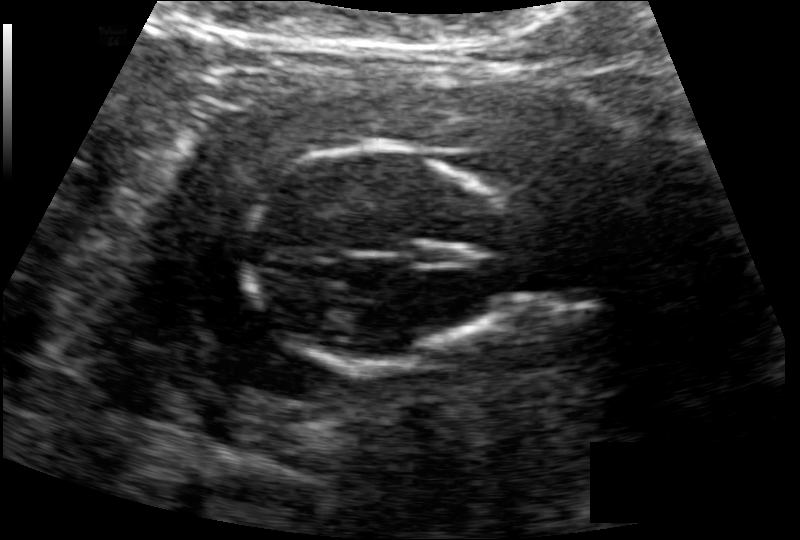
Fetal head ultrasound. Image width: 100.6 mm. Locate the fetal head and, if visible, the cavum septum pellucidum (CSP) and lateral ventricle (LV). Give bounding boxes as [x1,y1,x2,y2].

Head: [246,145,507,365]